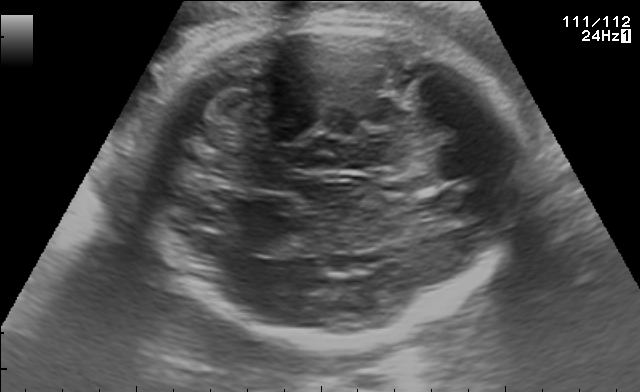
This is a 2D ultrasound frame. Does it show fetal abdomen, fetal brain, fetal femur, fetal thorax, maternal cervix, or other? If it's fetal brain and one of the three standard brain planes (trans-thalamic, trans-cerebellum, trans-ventricular), name which.

Fetal brain (trans-cerebellum plane)